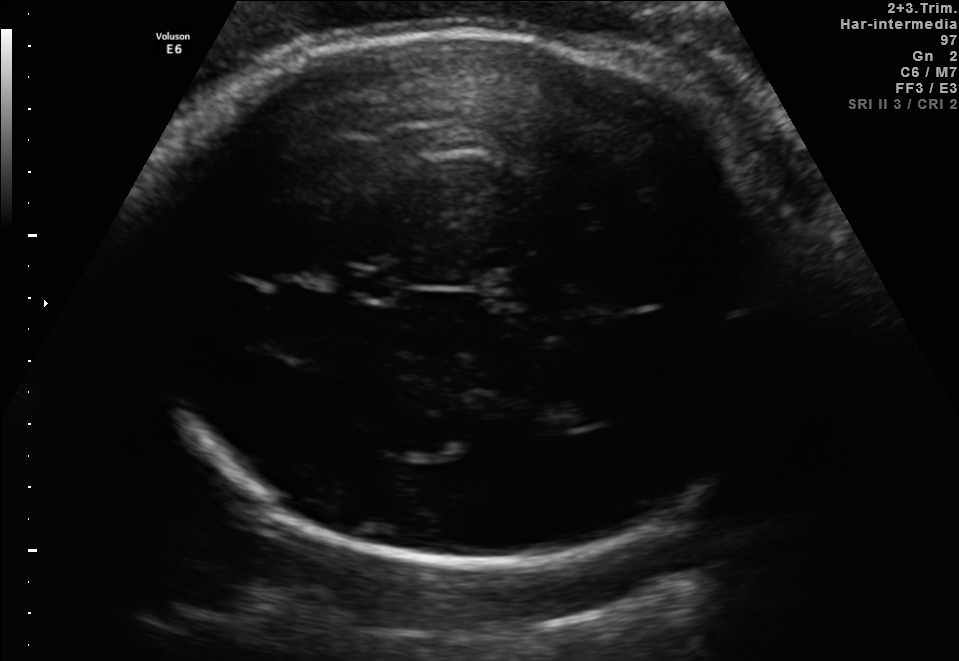
Fetal brain, trans-thalamic plane. Where is the lateral ventricle?

Lateral ventricle bounding box: [552,385,621,431]